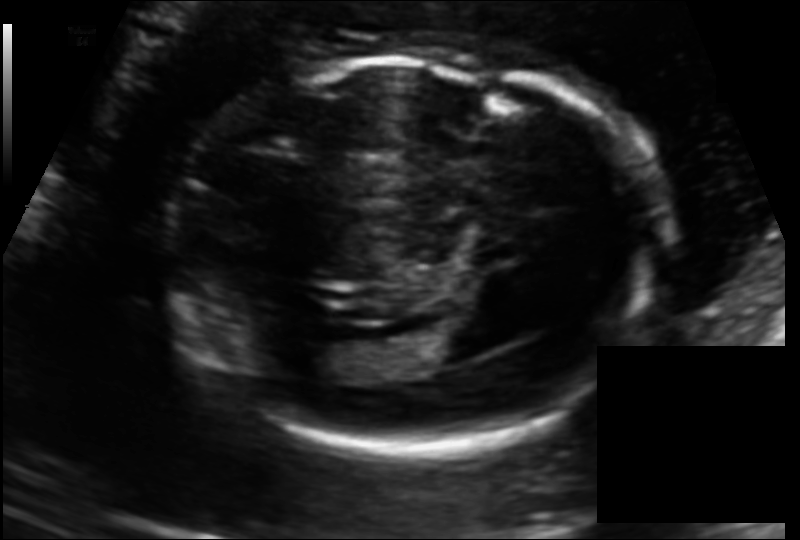
In this fetal head ultrasound, give bounding boxes for the head outline, cavum septum pellucidum (CSP), and lateral ventricle (LV), where visible. Image width: 100.0 mm.

Head: [169,60,653,450]